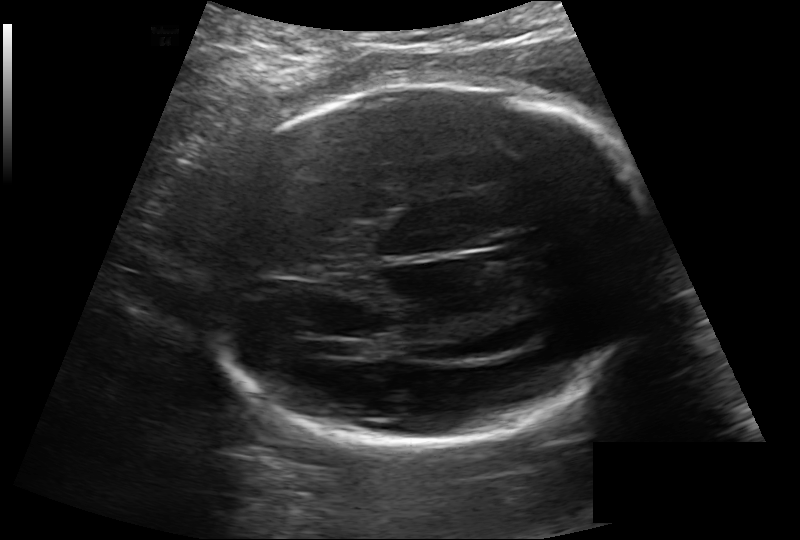
Fetal head ultrasound. Image width: 151.0 mm. Where is the fetal head?

Head bounding box: [206,85,654,445]